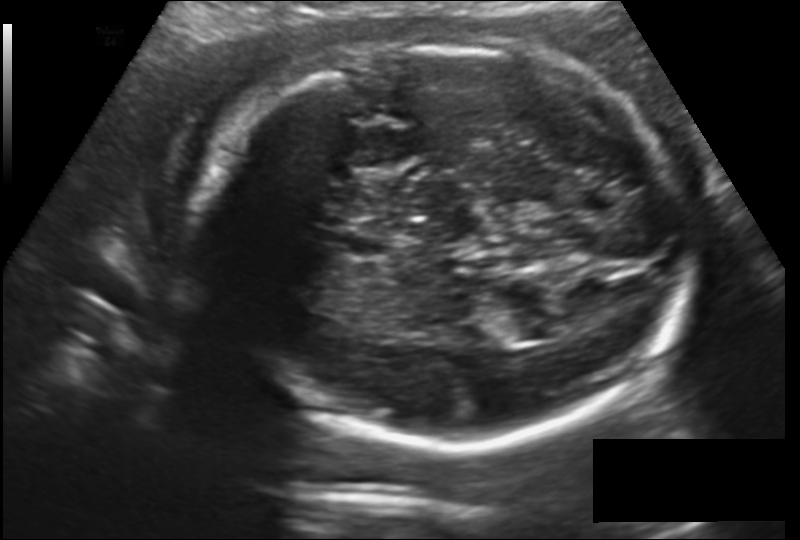
Measure the fetal head circumference shown in this ultrasound image. Image width: 142.0 mm.

Head circumference: 257.6 mm.